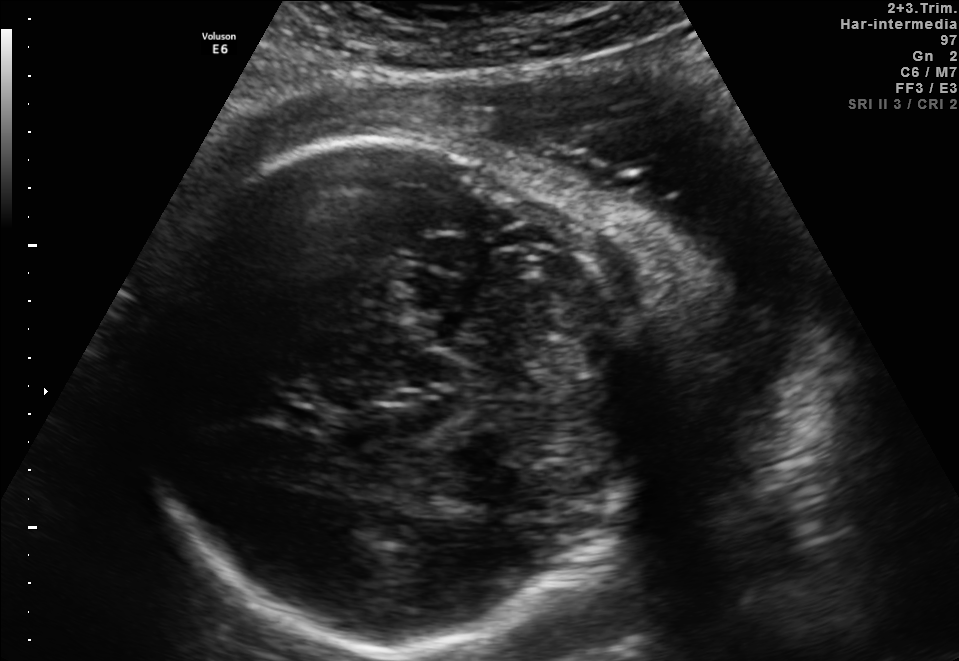
Fetal brain, trans-thalamic plane. Where is the cavum septum pellucidum?

CSP bounding box: [262,395,326,438]